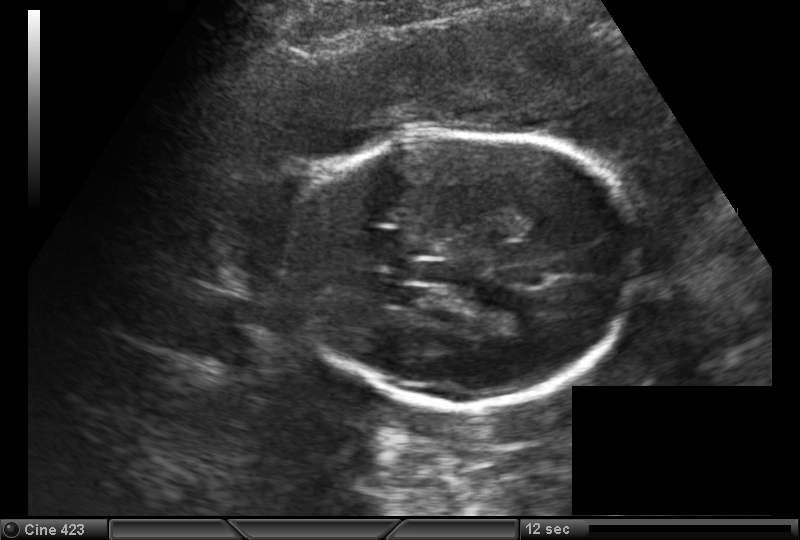
Fetal head ultrasound. Image width: 138.2 mm. Locate the fetal head.

Head: [289,132,636,409]